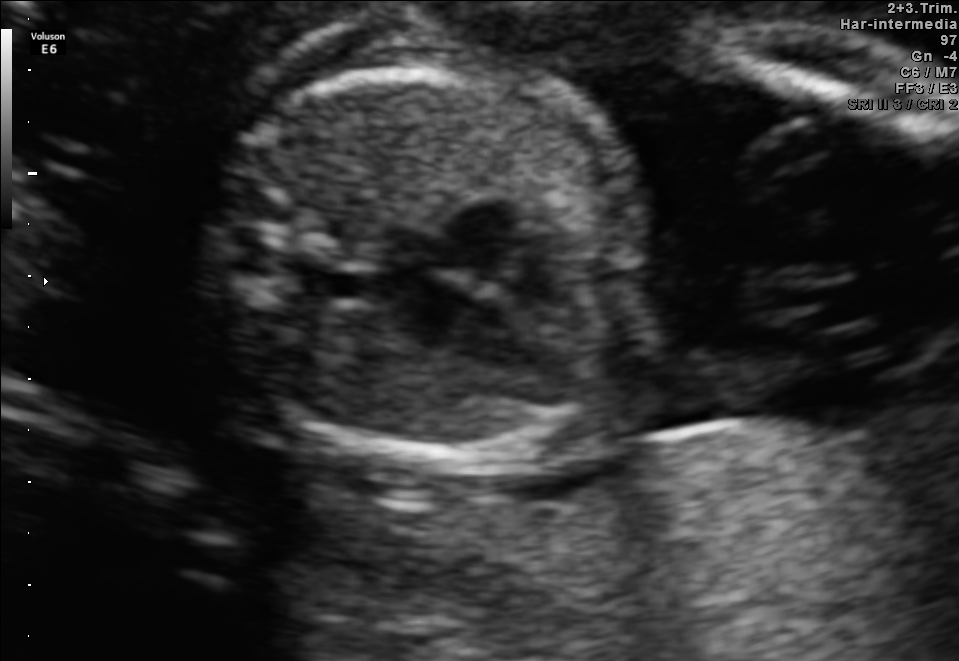
Which standard ultrasound plane is shown: fetal abdomen, fetal brain, fetal femur, fetal thorax, maternal cervix, or other? If it's fetal brain and one of the three standard brain planes (trans-thalamic, trans-cerebellum, trans-ventricular), name which.

Fetal thorax